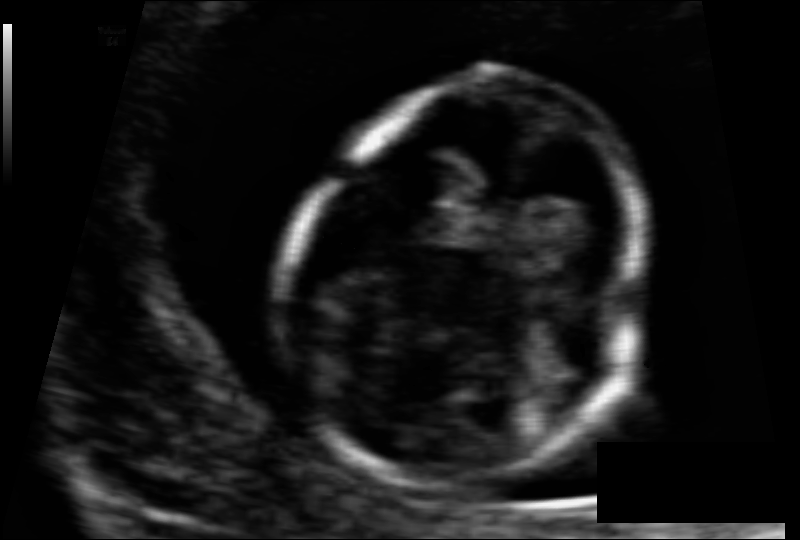
Fetal head ultrasound. Image width: 50.2 mm. Locate the fetal head.

Head: [288,77,649,481]